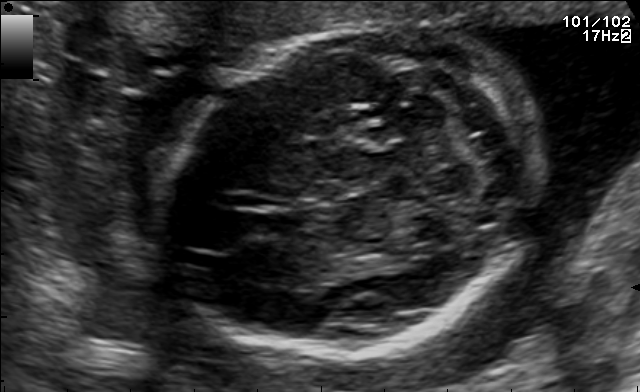
Which standard ultrasound plane is shown: fetal abdomen, fetal brain, fetal femur, fetal thorax, maternal cervix, or other? If it's fetal brain and one of the three standard brain planes (trans-thalamic, trans-cerebellum, trans-ventricular), name which.

Fetal brain (trans-cerebellum plane)